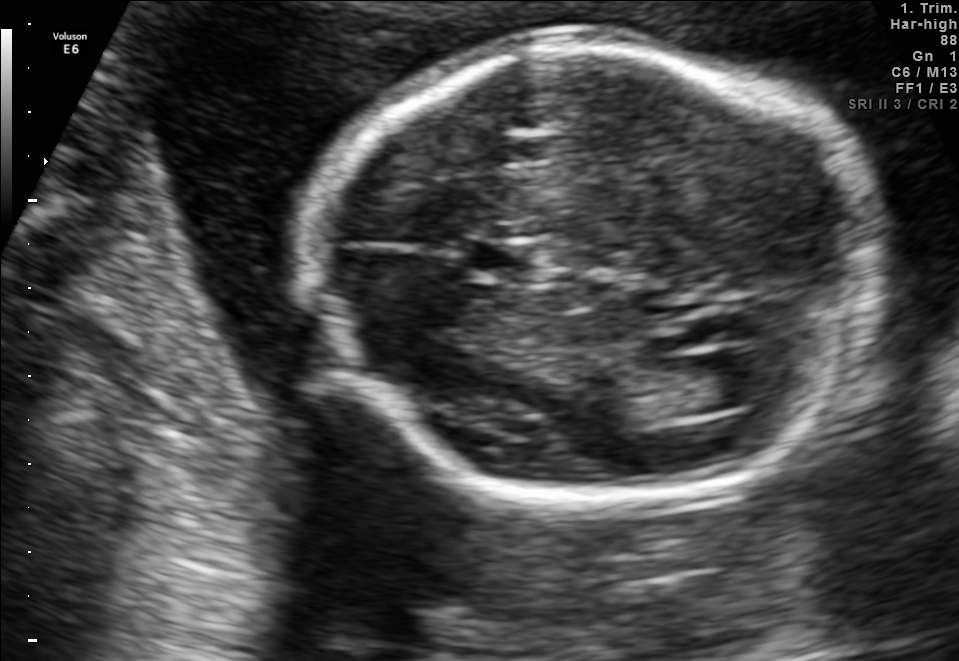
Fetal brain, trans-ventricular plane. Locate the lateral ventricle.

Lateral ventricle: [690,340,793,415]